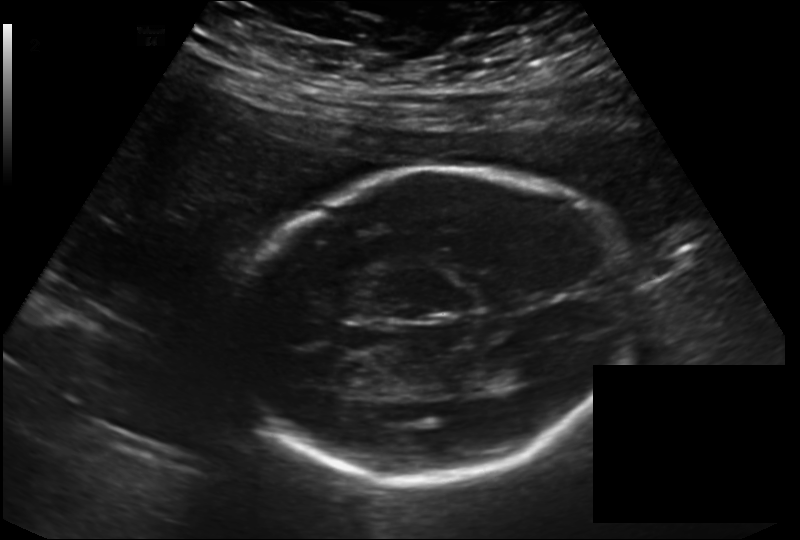
Fetal head ultrasound. Image width: 158.6 mm. Locate the fetal head.

Head: [239,167,633,483]